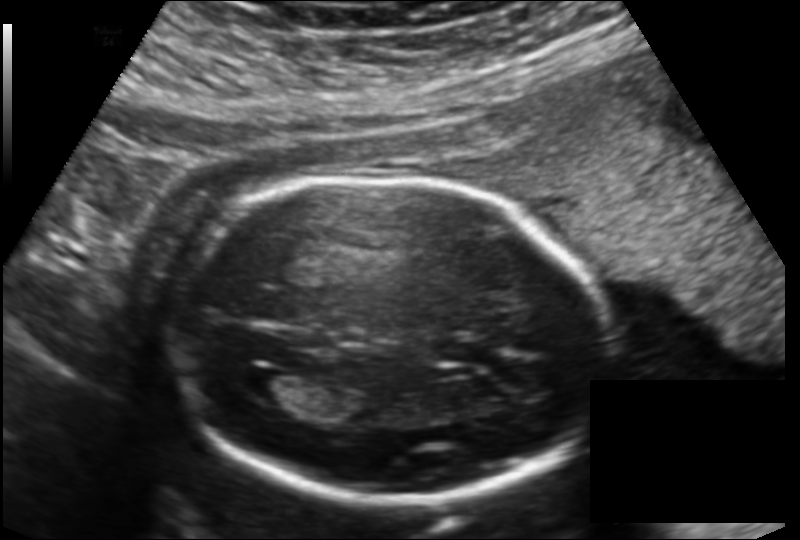
Estimate the fetal head circumference from this 2D ultrasound.

Head circumference: 183.0 mm (image width 120.4 mm).